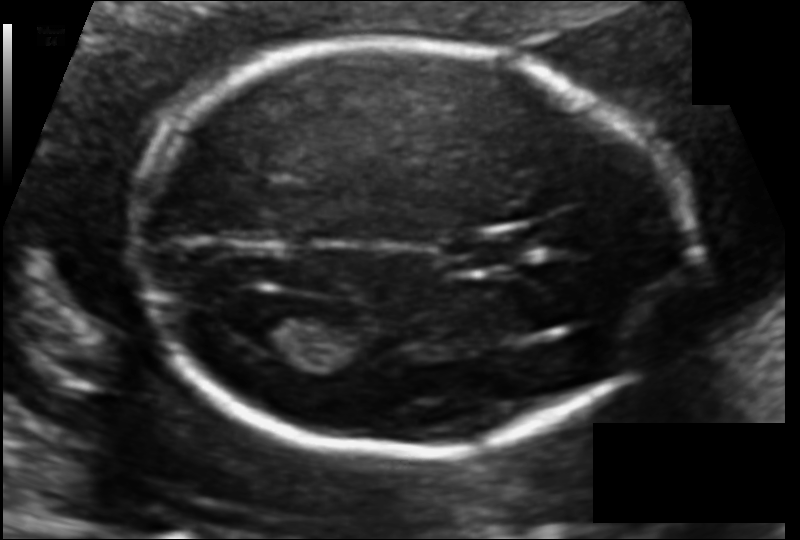
Fetal head ultrasound. Image width: 84.8 mm. Where is the fetal head?

Head bounding box: [128,44,686,453]